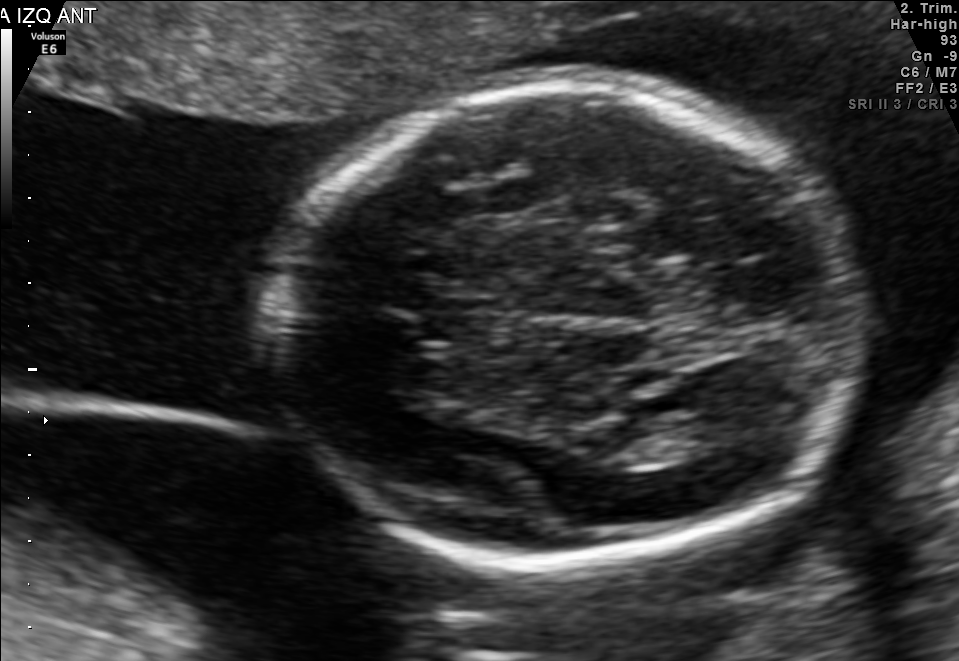
Fetal brain, trans-thalamic plane. Give [x1,y1,x2,y2] bounding boxes for each visible structure among: fetal head, CSP, LV.

Head: [277,85,866,564]
CSP: [421,301,498,339]
Lateral ventricle: [650,400,756,467]